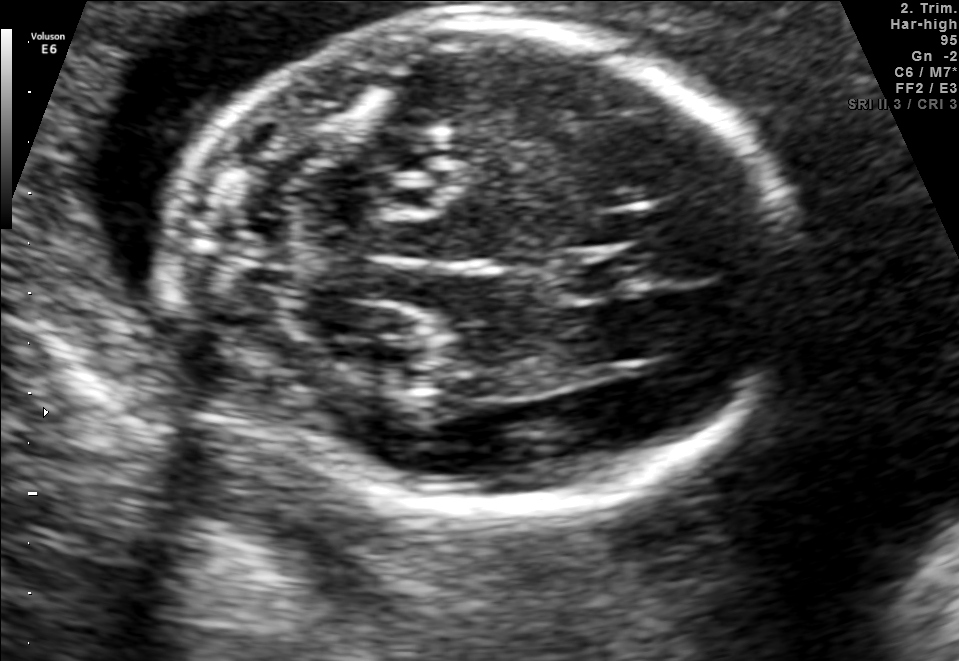
Fetal brain, trans-cerebellum plane. Where is the fetal head?

Head bounding box: [178,18,785,511]